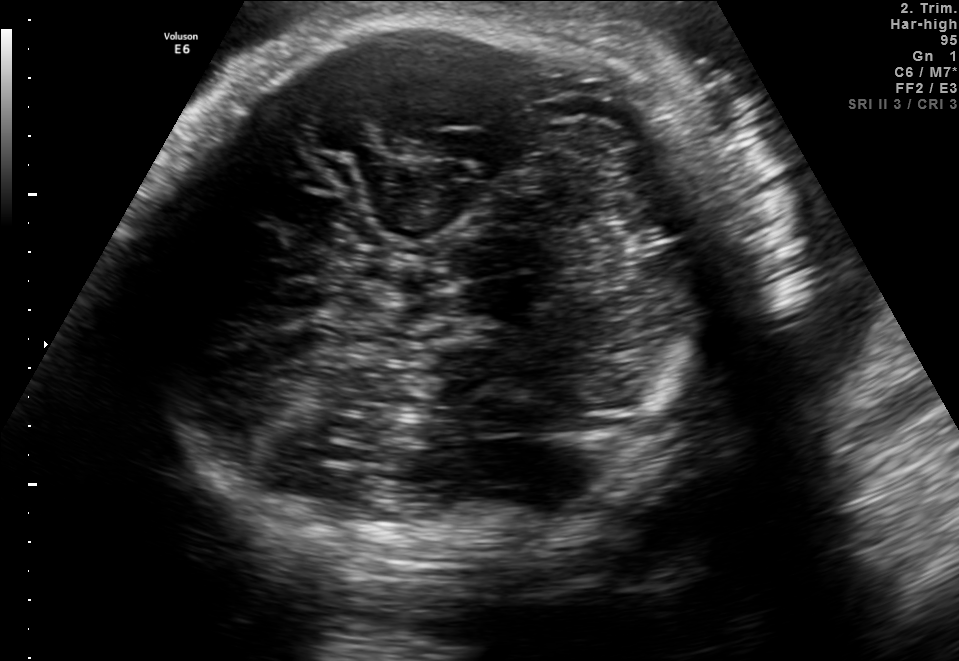
Fetal brain, trans-thalamic plane. Locate the fetal head and, if visible, the cavum septum pellucidum (CSP) and lateral ventricle (LV). Give bounding boxes as [x1,y1,x2,y2].

Head: [133,15,742,570]